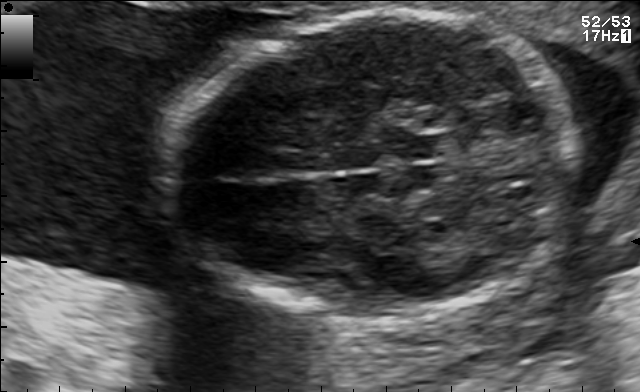
Fetal brain, trans-thalamic plane. Locate the fetal head and, if visible, the cavum septum pellucidum (CSP) and lateral ventricle (LV). Give bounding boxes as [x1,y1,x2,y2].

Head: [166,11,578,321]